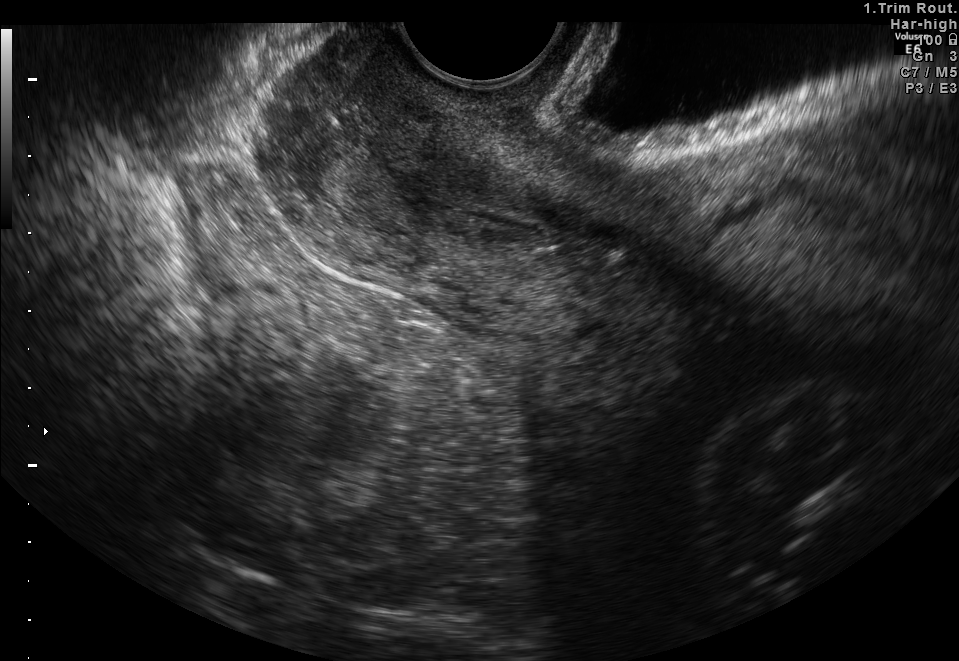
Which standard ultrasound plane is shown: fetal abdomen, fetal brain, fetal femur, fetal thorax, maternal cervix, or other? If it's fetal brain and one of the three standard brain planes (trans-thalamic, trans-cerebellum, trans-ventricular), name which.

Maternal cervix